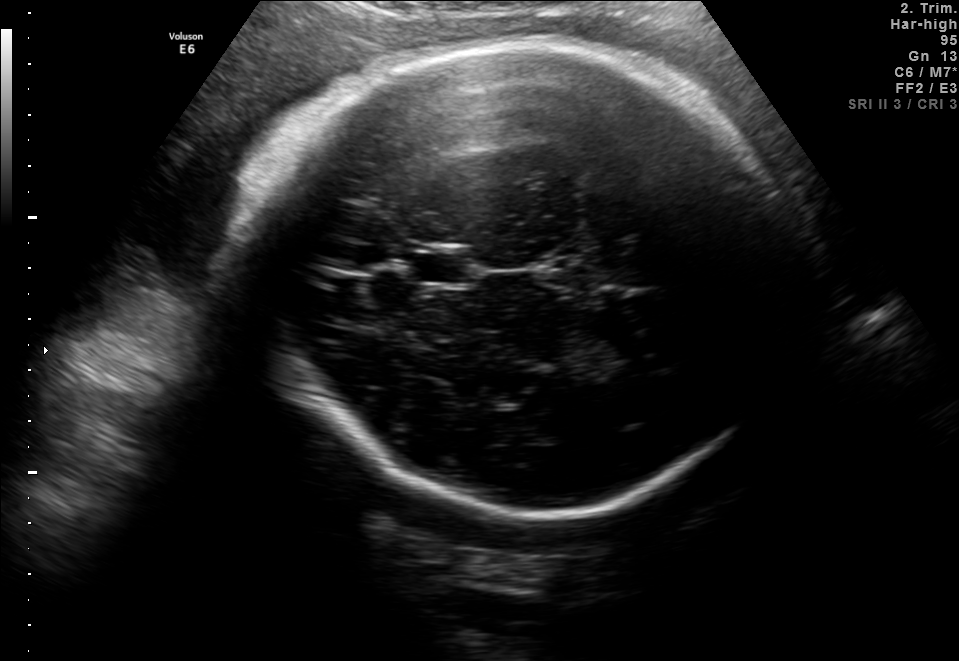
Fetal brain, trans-thalamic plane. Locate the cavum septum pellucidum.

CSP: [414,250,471,283]